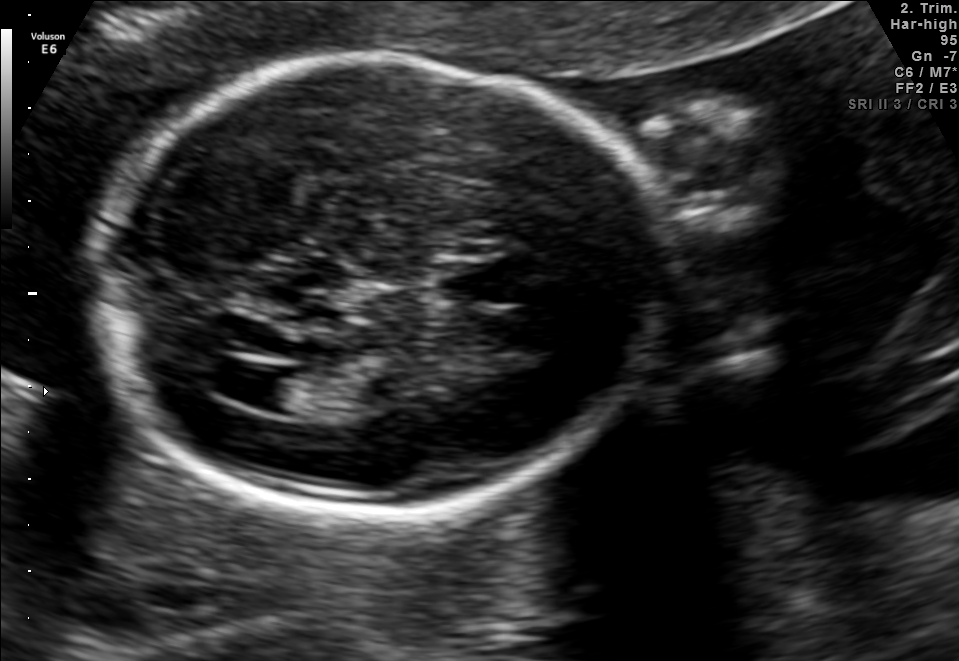
In this fetal brain, trans-ventricular plane, give the bounding box of the fetal head.

[84,49,685,522]